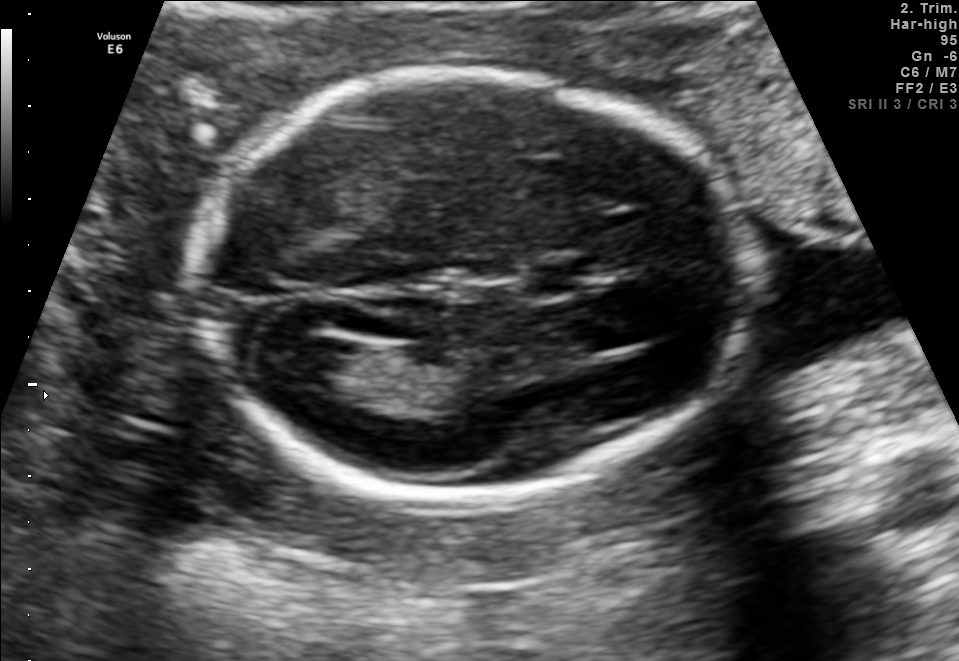
Fetal brain, trans-ventricular plane. Give [x1,y1,x2,y2] bounding boxes for each visible structure among: fetal head, CSP, LV.

Head: [179,61,772,518]
CSP: [521,248,609,306]
Lateral ventricle: [260,328,355,390]